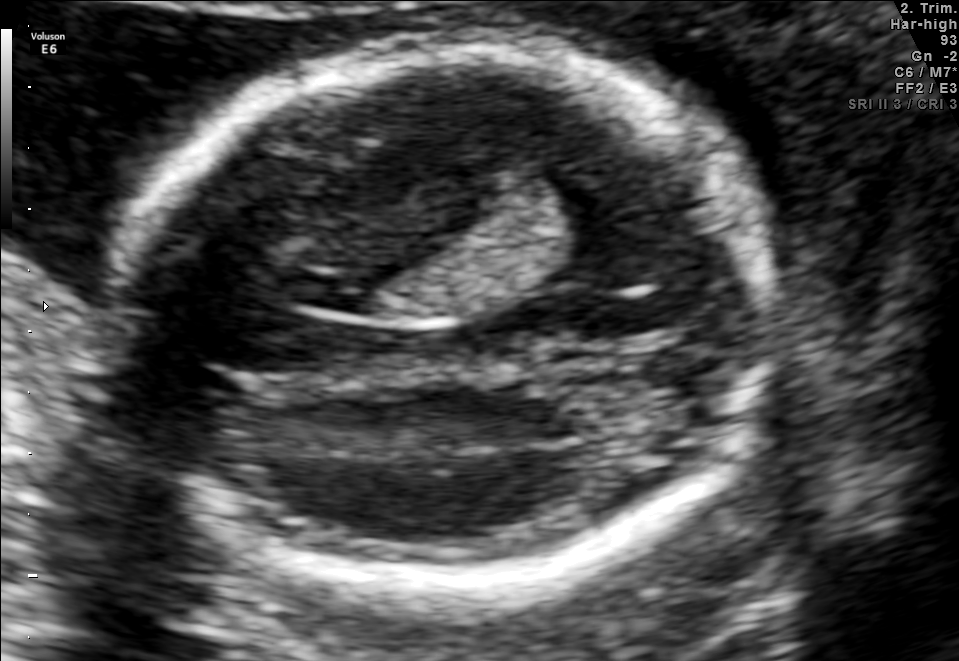
This is a 2D ultrasound frame. Does it show fetal abdomen, fetal brain, fetal femur, fetal thorax, maternal cervix, or other? If it's fetal brain and one of the three standard brain planes (trans-thalamic, trans-cerebellum, trans-ventricular), name which.

Fetal brain (trans-ventricular plane)